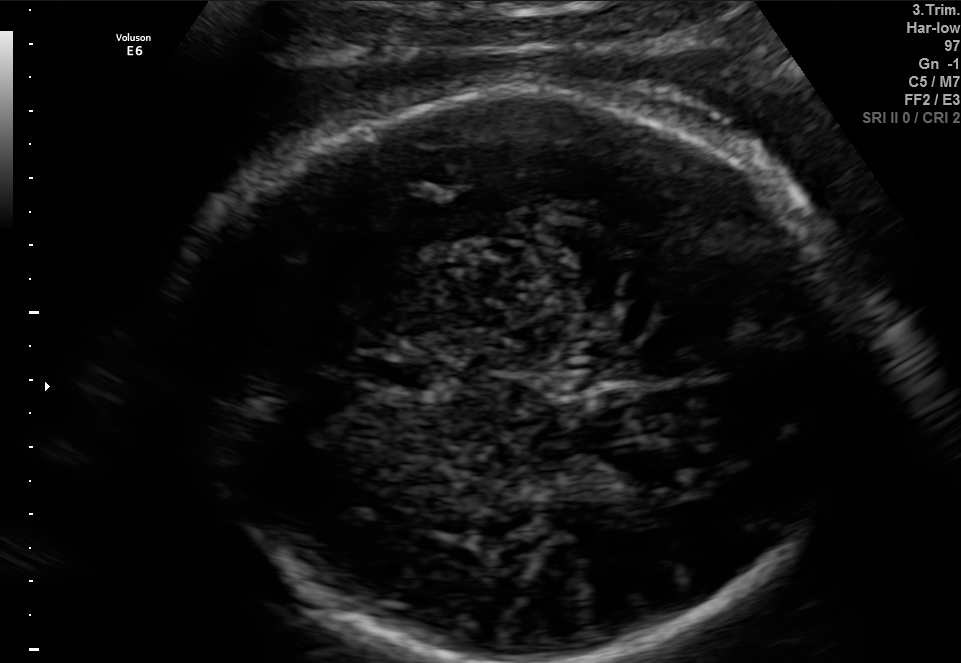
Fetal brain, trans-thalamic plane. Locate the fetal head and, if visible, the cavum septum pellucidum (CSP) and lateral ventricle (LV). Give bounding boxes as [x1,y1,x2,y2].

Head: [163,95,864,660]
CSP: [364,353,441,394]